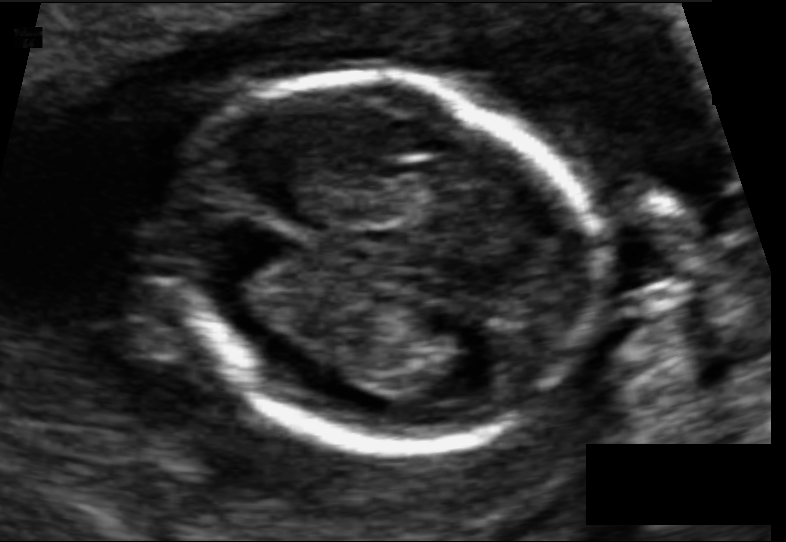
Fetal head ultrasound. Image width: 58.4 mm. Give [x1,y1,x2,y2] bounding boxes for each visible structure among: fetal head, CSP, LV.

Head: [170,76,596,453]